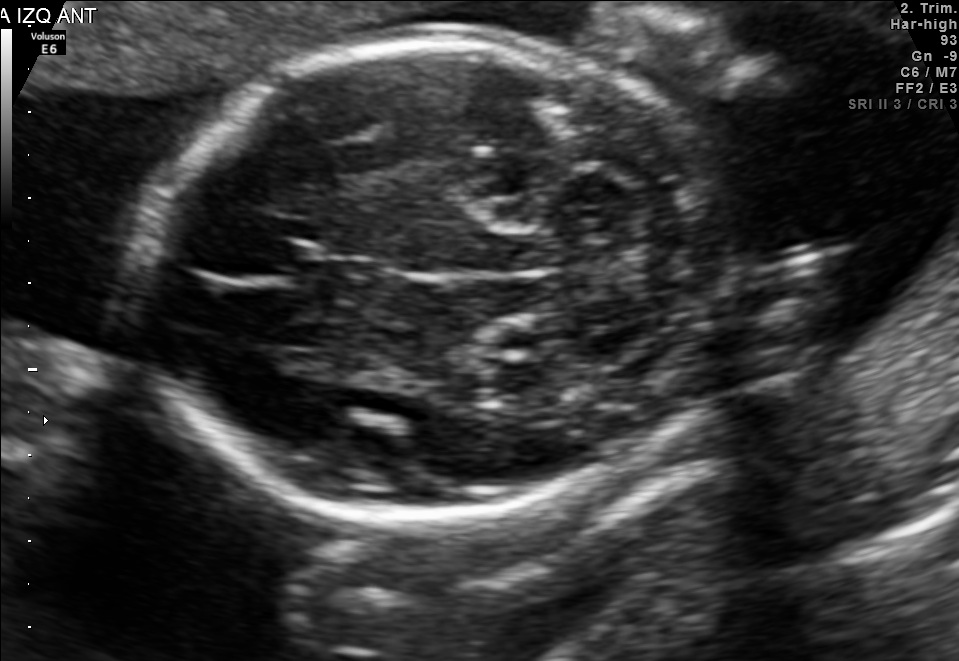
Fetal brain, trans-cerebellum plane. Locate the fetal head.

Head: [139,33,740,520]